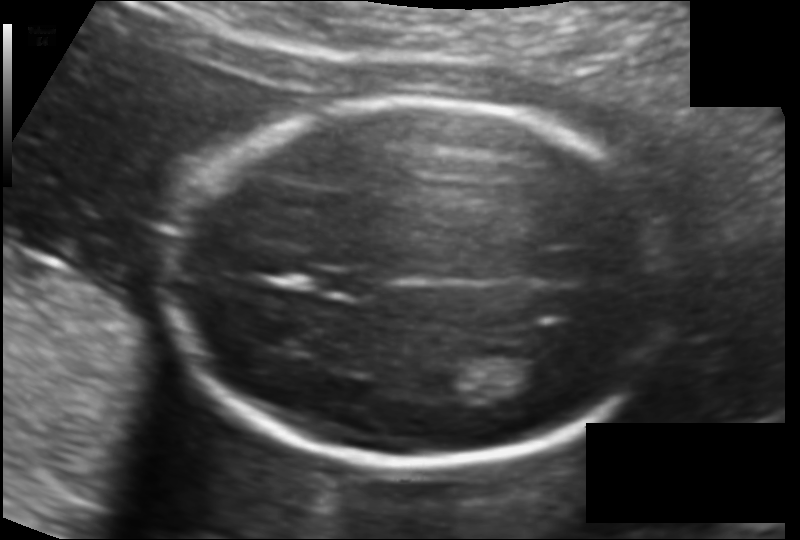
In this fetal head ultrasound, give the bounding box of the lateral ventricle. Image width: 97.1 mm.

[497,346,562,399]